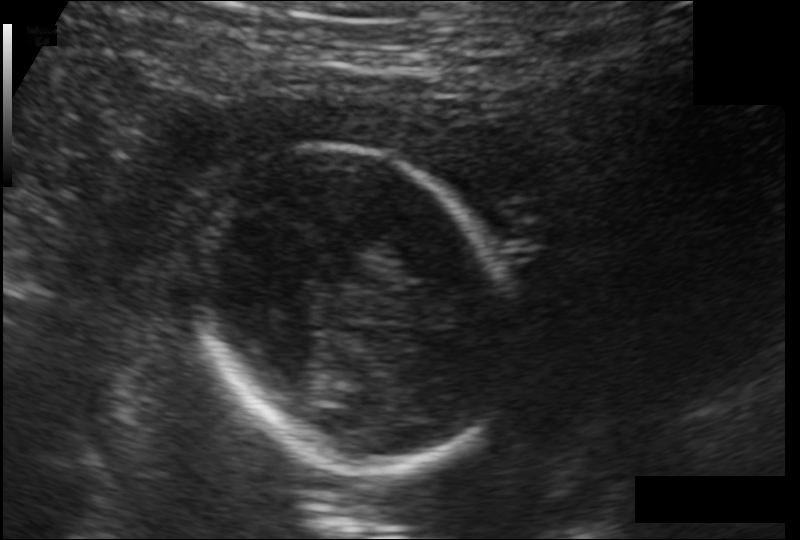
Estimate the fetal head circumference from this 2D ultrasound. Image width: 116.5 mm.

Head circumference: 146.2 mm.